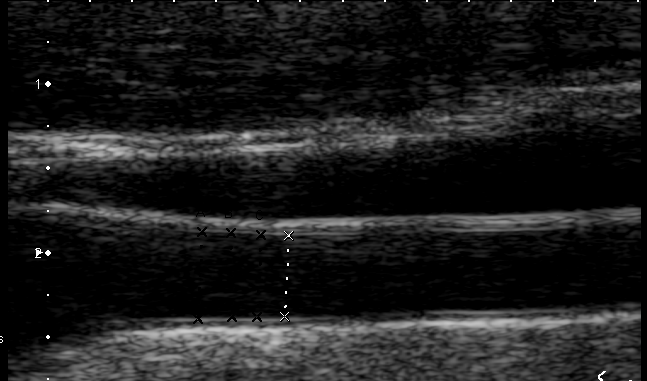
This is a 2D ultrasound frame. Does it show fetal abdomen, fetal brain, fetal femur, fetal thorax, maternal cervix, or other? If it's fetal brain and one of the three standard brain planes (trans-thalamic, trans-cerebellum, trans-ventricular), name which.

Other